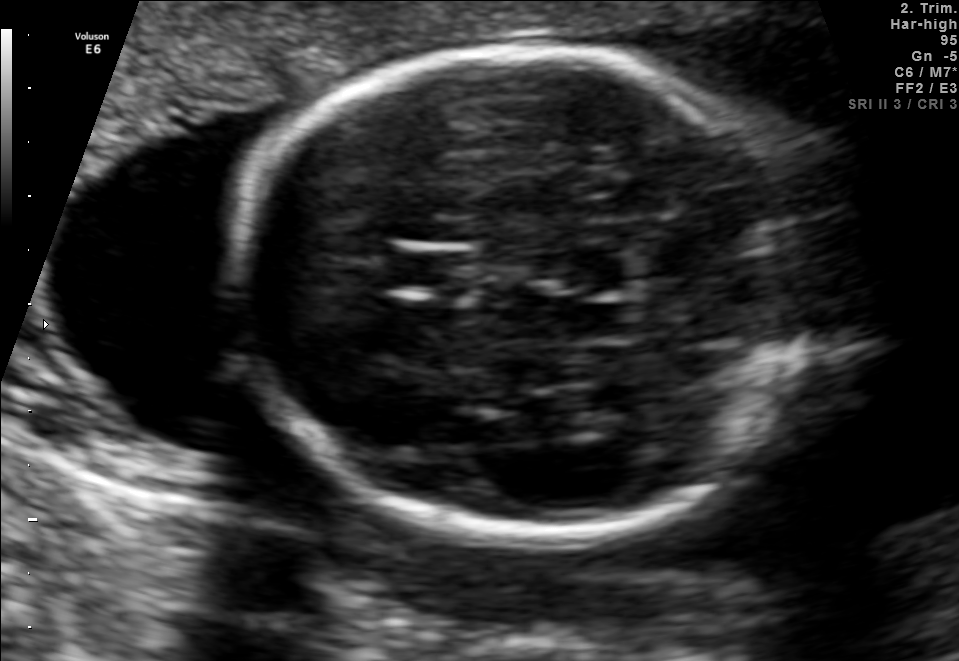
Fetal brain, trans-thalamic plane. Locate the cavum septum pellucidum.

CSP: [384,244,477,301]